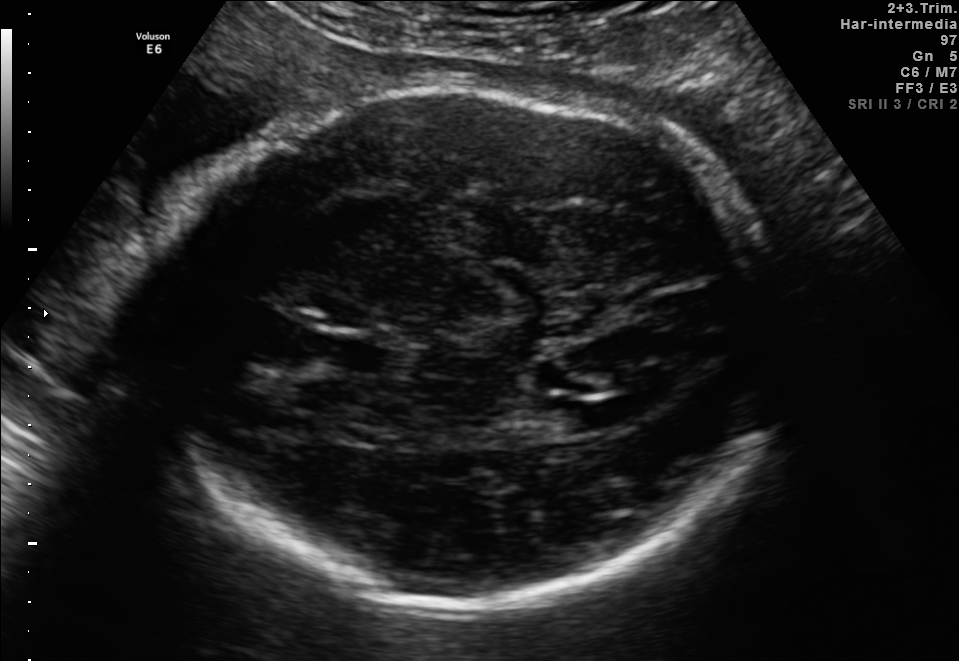
Fetal brain, trans-ventricular plane. Where is the lateral ventricle?

Lateral ventricle bounding box: [560,396,624,436]